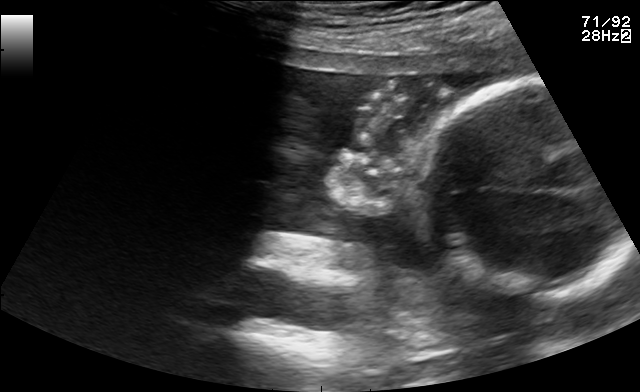
Identify the standard plane in this ultrasound image: fetal abdomen, fetal brain, fetal femur, fetal thorax, maternal cervix, or other. If it's fetal brain and one of the three standard brain planes (trans-thalamic, trans-cerebellum, trans-ventricular), name which.

Other